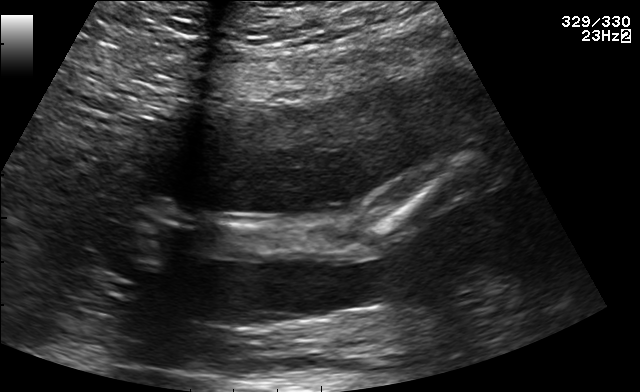
Identify the standard plane in this ultrasound image: fetal abdomen, fetal brain, fetal femur, fetal thorax, maternal cervix, or other. If it's fetal brain and one of the three standard brain planes (trans-thalamic, trans-cerebellum, trans-ventricular), name which.

Other